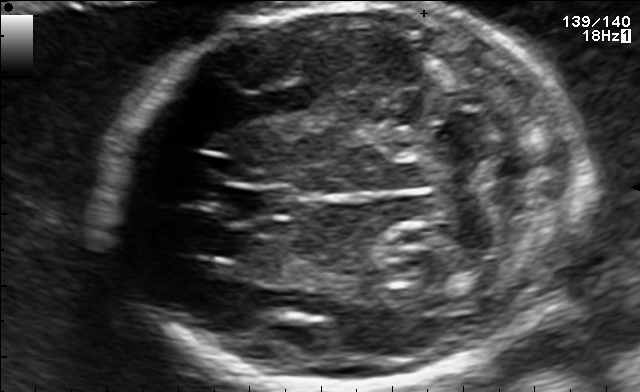
Fetal brain, trans-cerebellum plane. Locate the fetal head.

Head: [107,5,587,388]